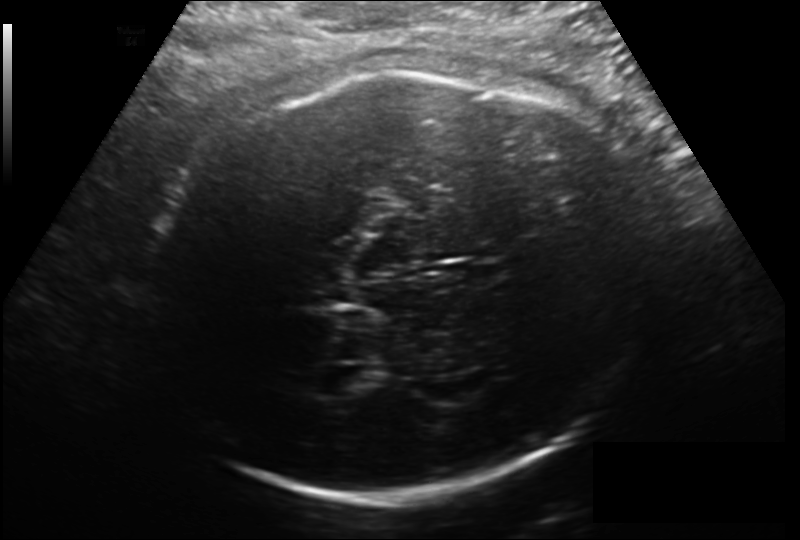
From this fetal ultrasound, estimate the head circumference (image width 164.8 mm).

Head circumference: 314.1 mm.